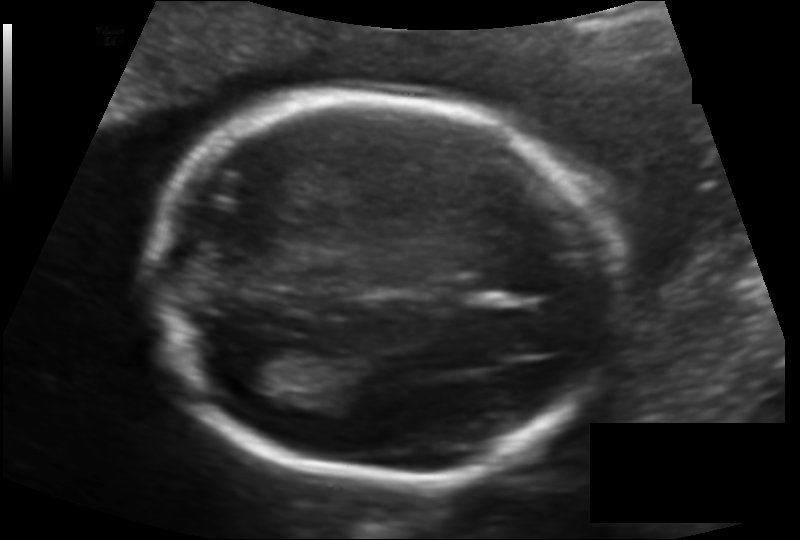
Fetal head ultrasound. Image width: 102.7 mm. Locate the fetal head.

Head: [152,95,616,480]